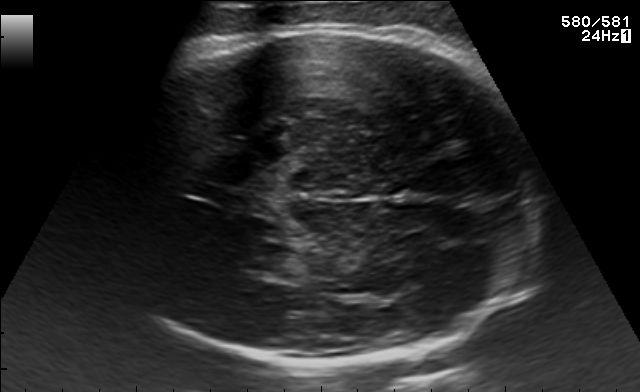
Fetal brain, trans-thalamic plane. Locate the fetal head and, if visible, the cavum septum pellucidum (CSP) and lateral ventricle (LV). Give bounding boxes as [x1,y1,x2,y2].

Head: [91,29,533,364]